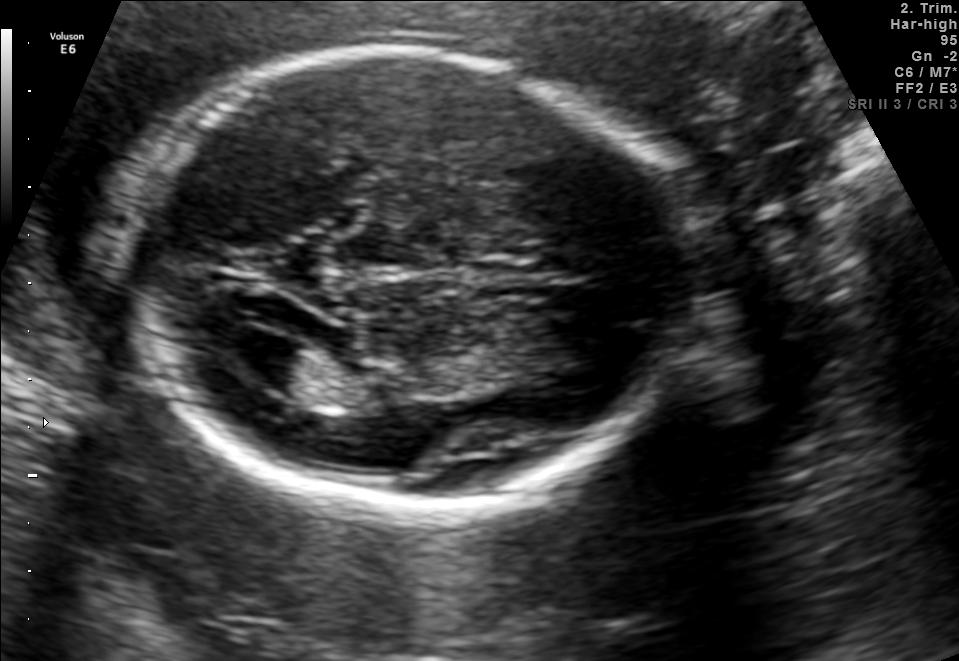
In this fetal brain, trans-ventricular plane, give bounding boxes for the head outline, cavum septum pellucidum (CSP), and lateral ventricle (LV), where visible.

Head: [115,40,704,521]
CSP: [470,264,553,300]
Lateral ventricle: [210,311,309,395]